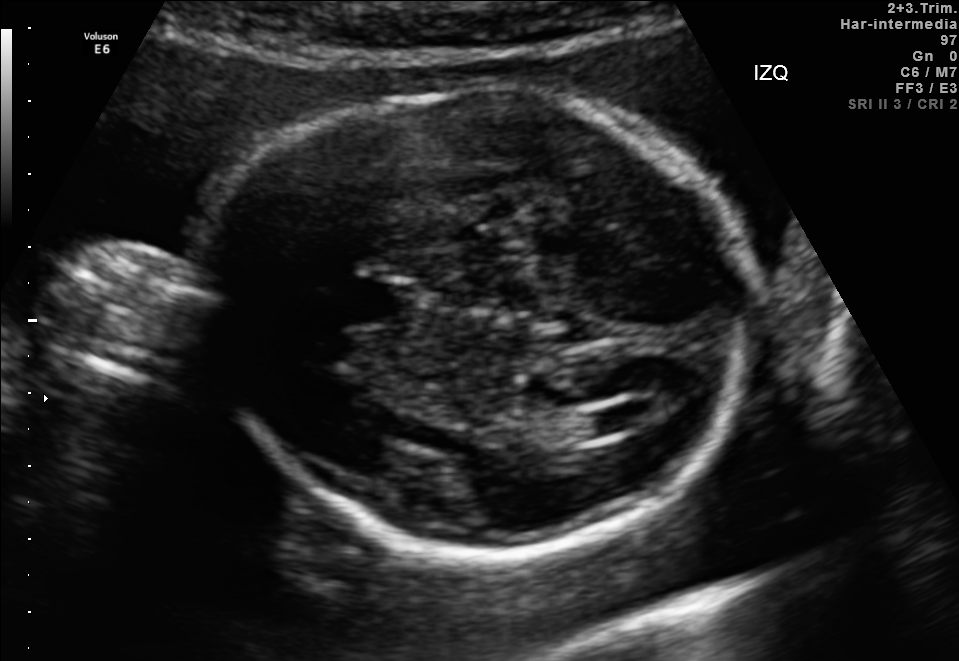
In this fetal brain, trans-ventricular plane, give the bounding box of the lateral ventricle.

[589,398,649,438]